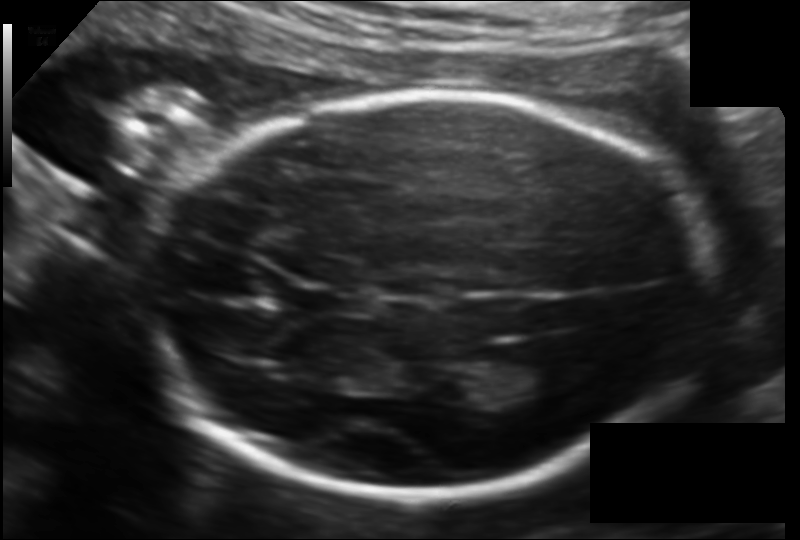
Fetal head ultrasound. Image width: 103.8 mm. Locate the lateral ventricle.

Lateral ventricle: [482,344,568,401]